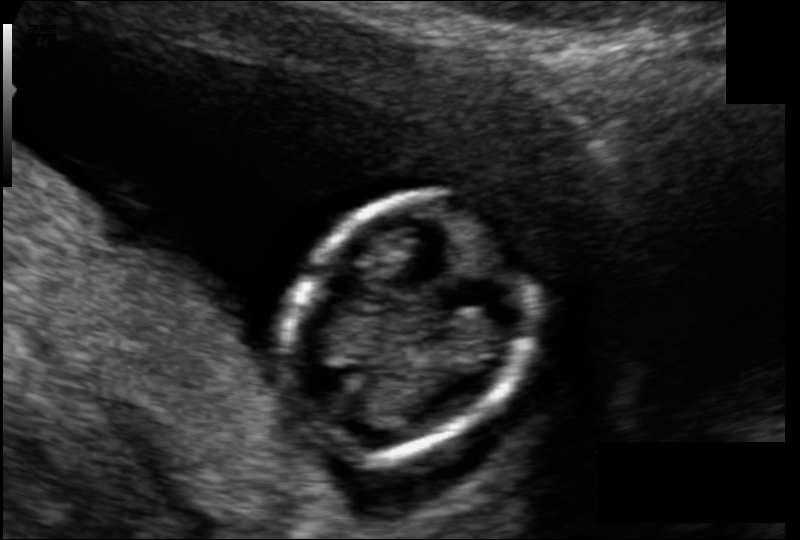
Estimate the fetal head circumference from this 2D ultrasound.

Head circumference: 75.2 mm (image width 71.6 mm).